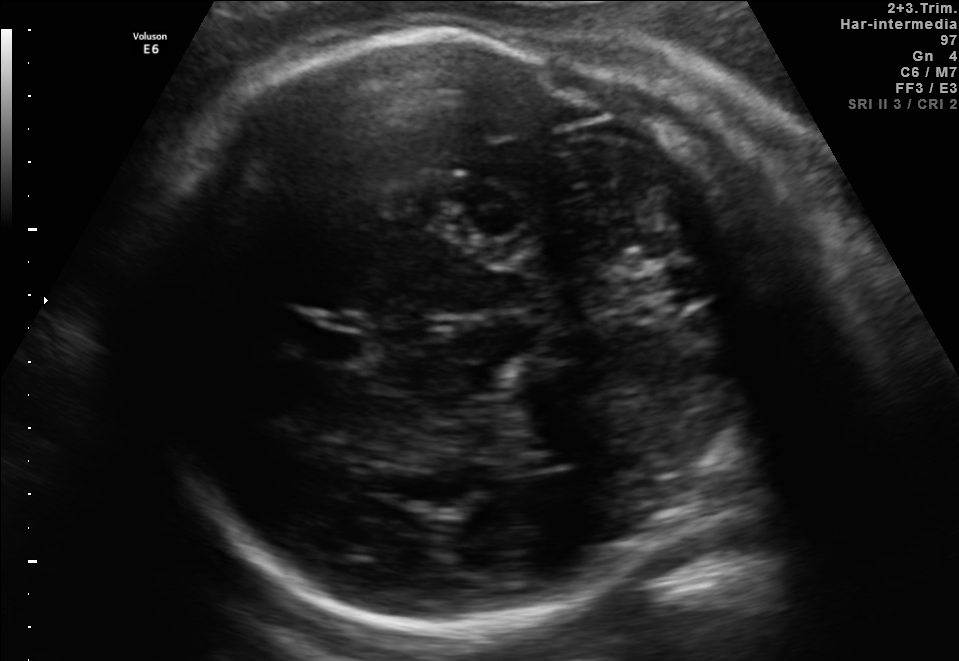
In this fetal brain, trans-thalamic plane, give the bounding box of the fetal head.

[130,32,765,641]